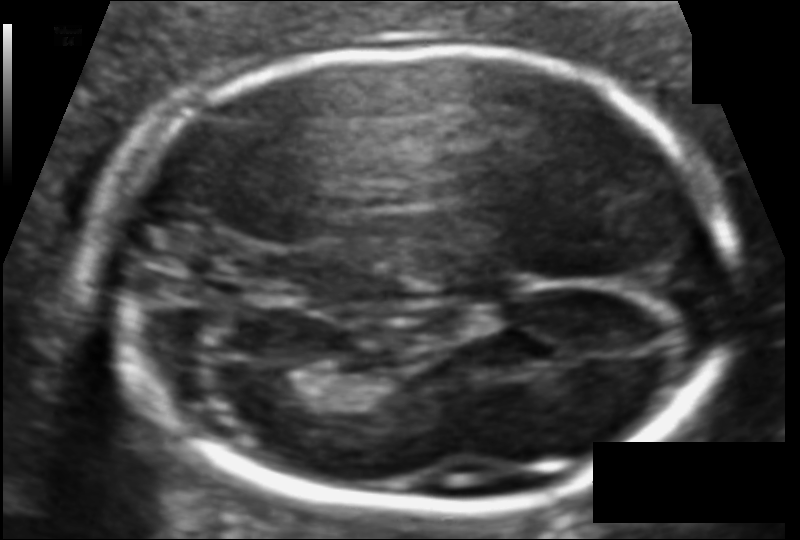
Fetal head ultrasound. Image width: 76.5 mm. Where is the fetal head?

Head bounding box: [97,49,730,509]